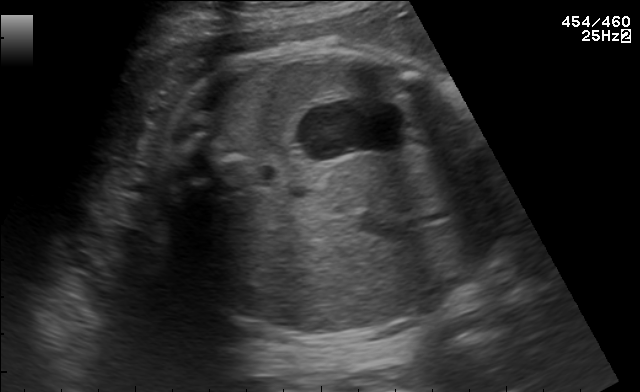
Which standard ultrasound plane is shown: fetal abdomen, fetal brain, fetal femur, fetal thorax, maternal cervix, or other? If it's fetal brain and one of the three standard brain planes (trans-thalamic, trans-cerebellum, trans-ventricular), name which.

Fetal abdomen